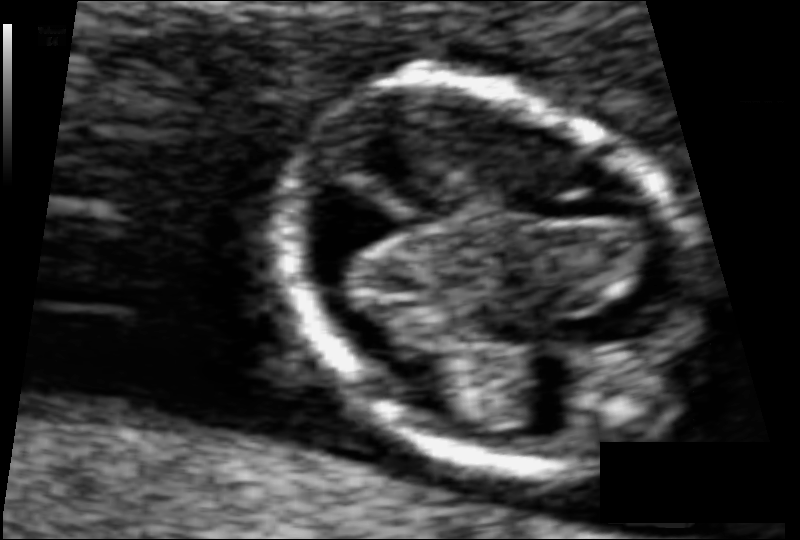
In this fetal head ultrasound, give the bounding box of the fetal head. Image width: 46.0 mm.

[276,82,697,457]